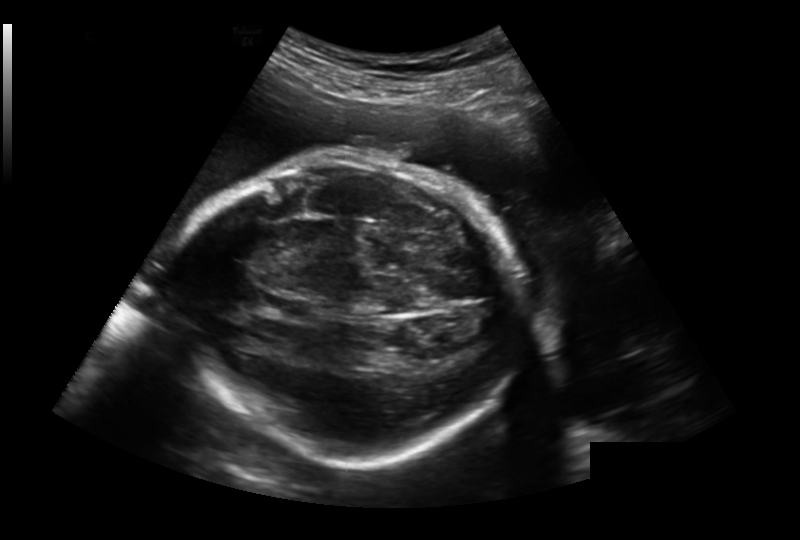
Fetal head ultrasound. Image width: 206.8 mm. Where is the fetal head?

Head bounding box: [176,158,519,460]